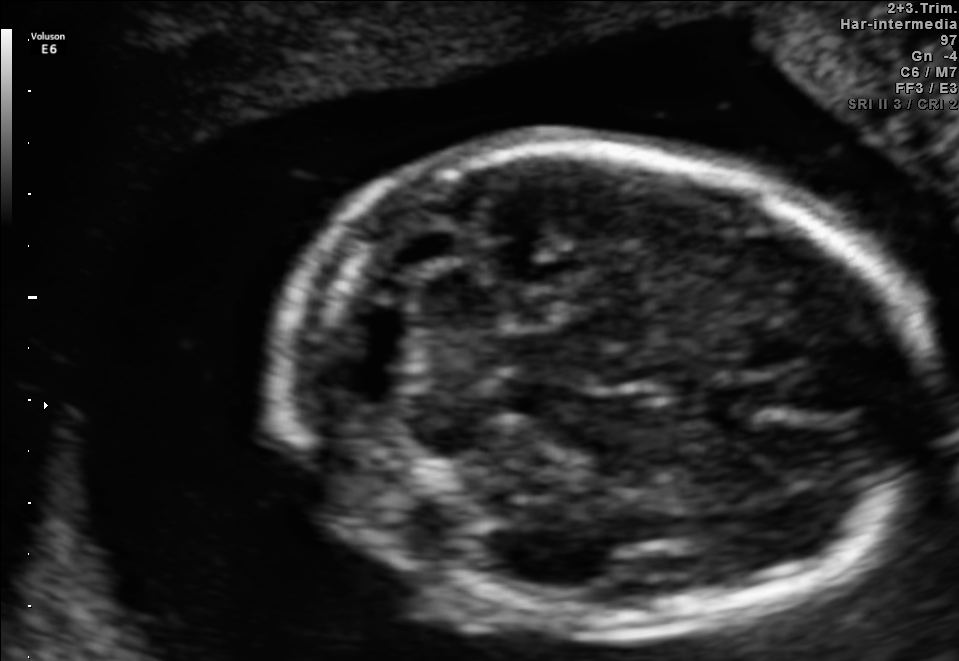
Fetal brain, trans-cerebellum plane. Give [x1,y1,x2,y2] bounding boxes for each visible structure among: fetal head, CSP, LV.

Head: [272,146,925,637]
CSP: [697,375,780,427]